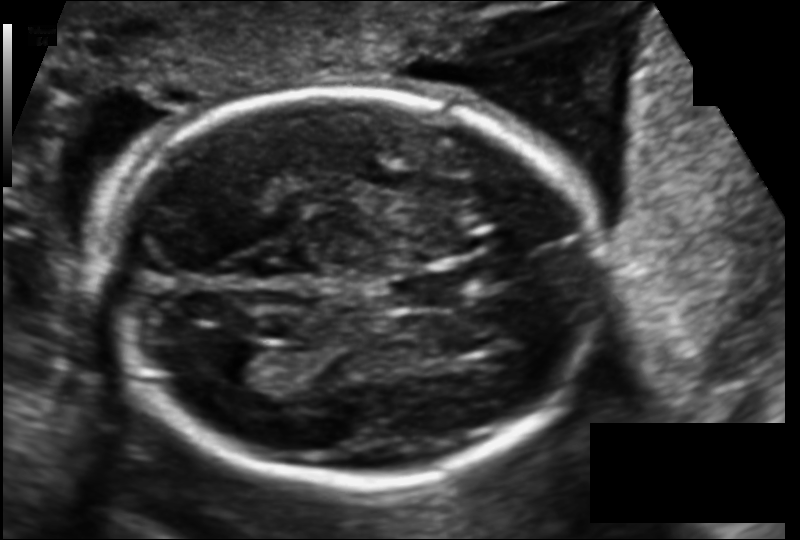
Fetal head ultrasound. Image width: 104.3 mm. Where is the lateral ventricle?

Lateral ventricle bounding box: [208,339,276,390]